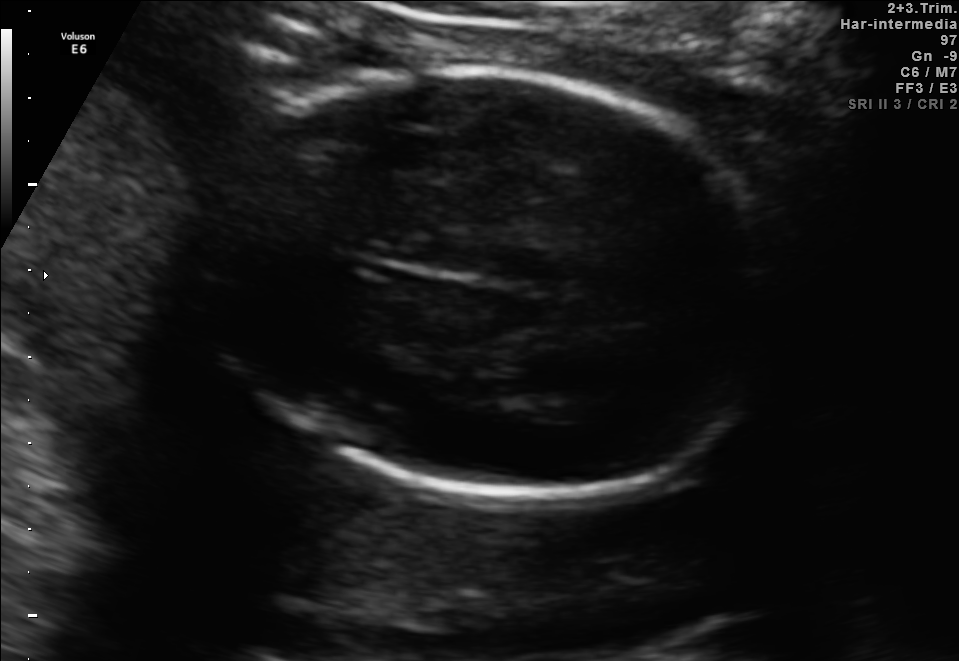
This is a 2D ultrasound frame. Does it show fetal abdomen, fetal brain, fetal femur, fetal thorax, maternal cervix, or other? If it's fetal brain and one of the three standard brain planes (trans-thalamic, trans-cerebellum, trans-ventricular), name which.

Fetal brain (trans-thalamic plane)